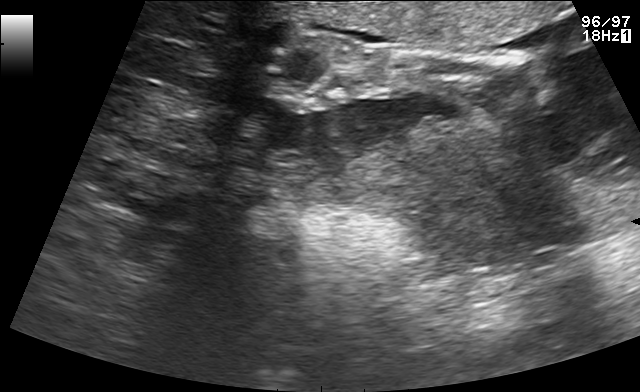
Classify this ultrasound image as one of these — fetal abdomen, fetal brain, fetal femur, fetal thorax, maternal cervix, or other. If it's fetal brain and one of the three standard brain planes (trans-thalamic, trans-cerebellum, trans-ventricular), name which.

Other